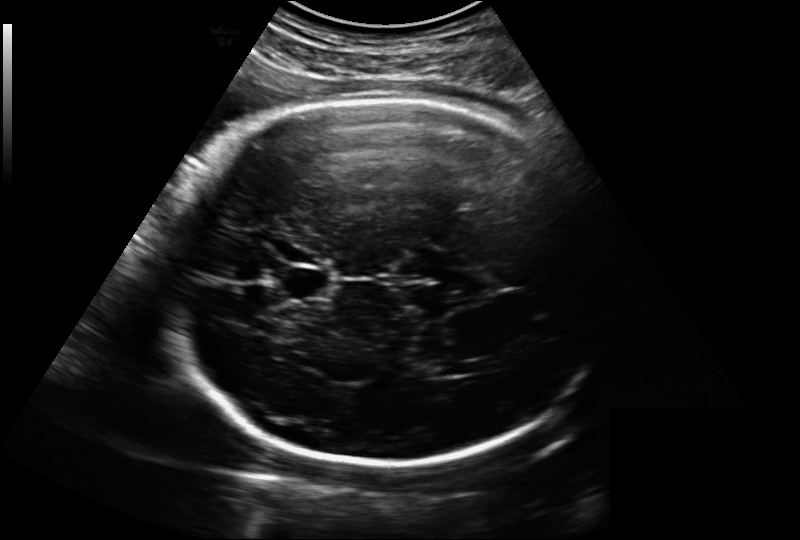
Measure the fetal head circumference shown in this ultrasound image. Image width: 176.5 mm.

Head circumference: 291.4 mm.